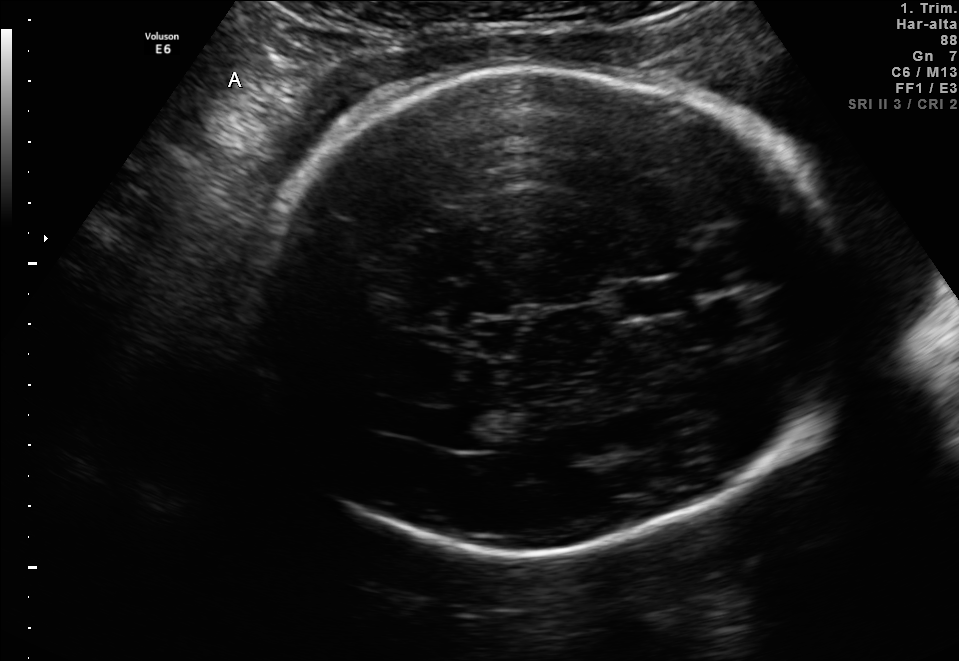
Fetal brain, trans-thalamic plane. Locate the lateral ventricle.

Lateral ventricle: [433,408,497,452]